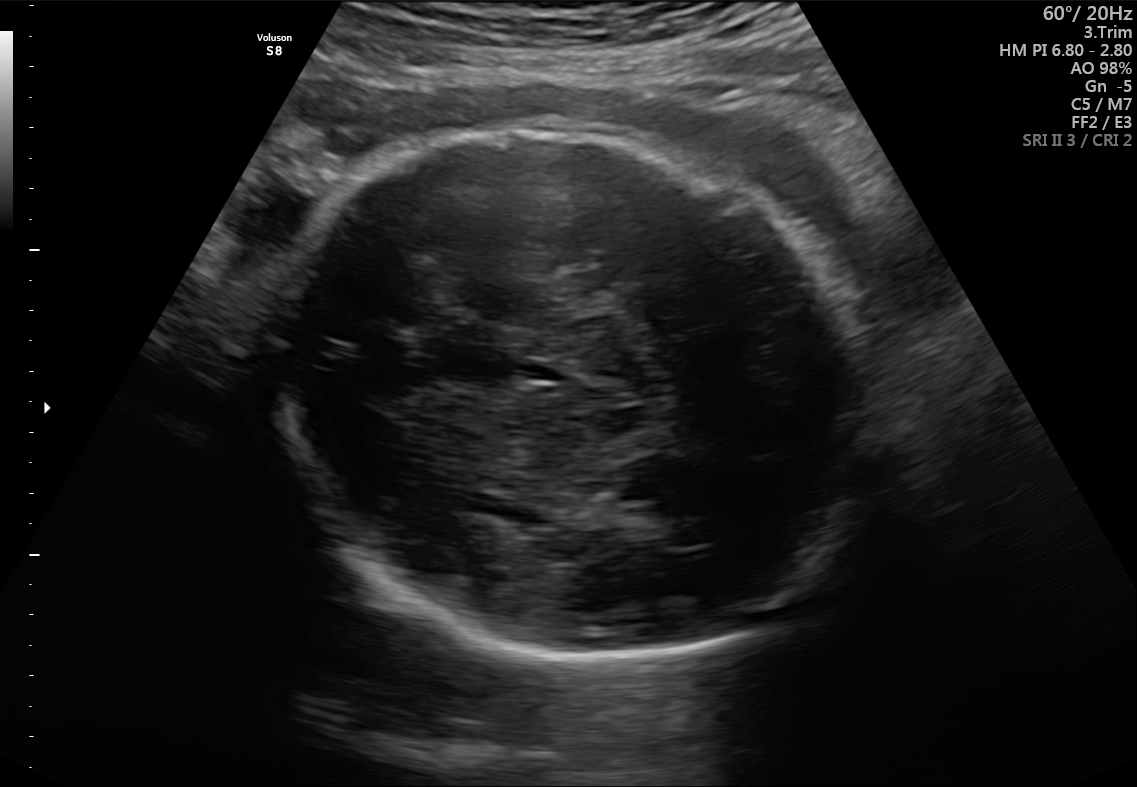
Fetal brain, trans-thalamic plane. Locate the cavum septum pellucidum.

CSP: [526,361,564,383]